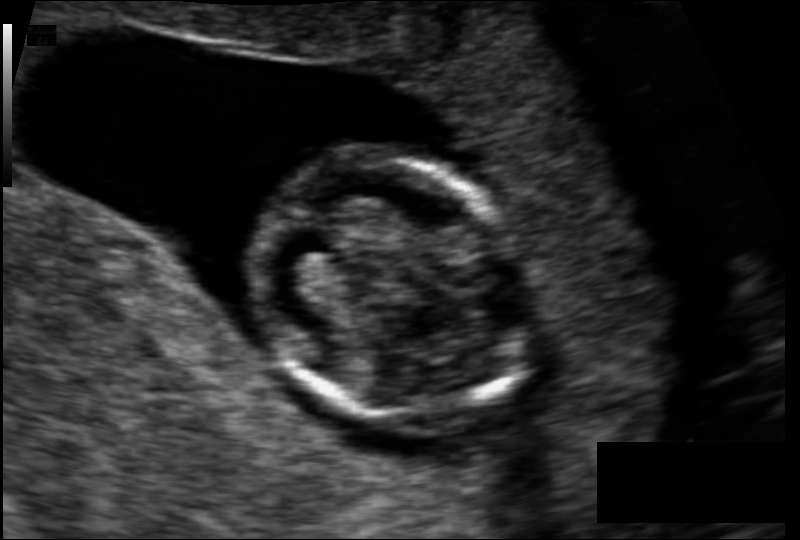
In this fetal head ultrasound, give bounding boxes for the head outline, cavum septum pellucidum (CSP), and lateral ventricle (LV), where visible. Image width: 75.6 mm.

Head: [254,153,528,423]